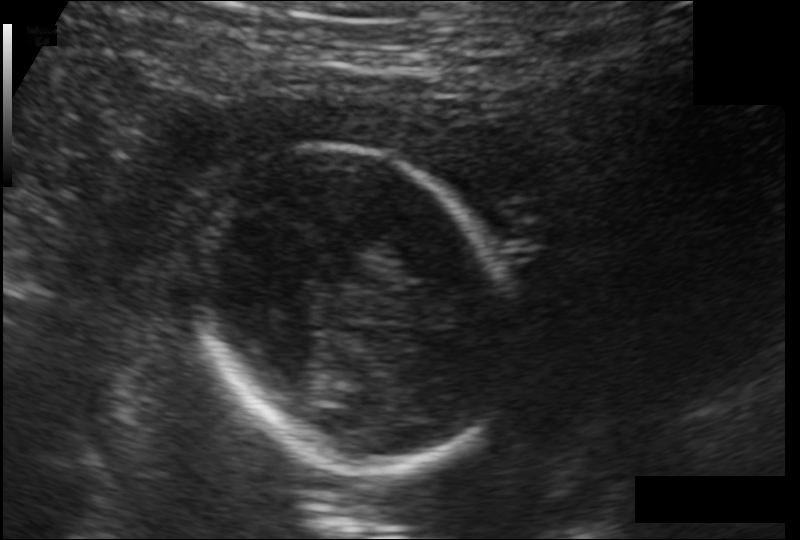
Fetal head ultrasound. Image width: 116.5 mm. Locate the fetal head and, if visible, the cavum septum pellucidum (CSP) and lateral ventricle (LV). Give bounding boxes as [x1,y1,x2,y2].

Head: [189,147,526,465]